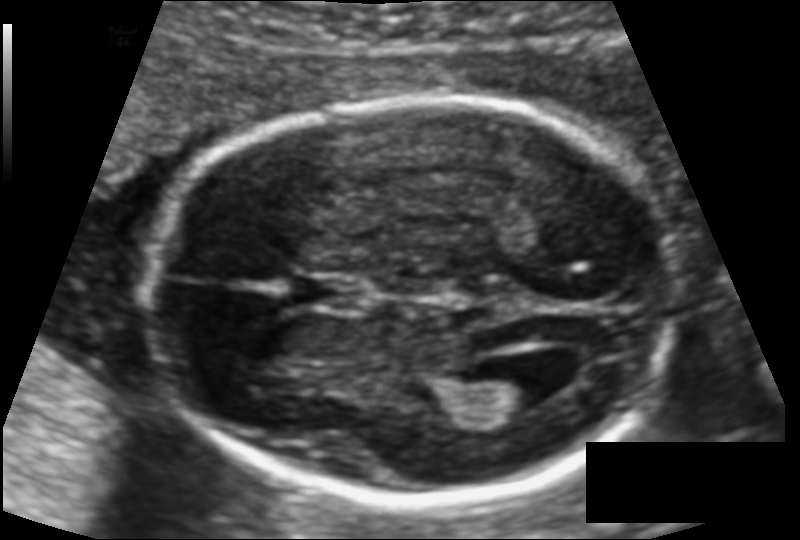
Estimate the fetal head circumference from this 2D ultrasound.

Head circumference: 172.1 mm (image width 90.3 mm).